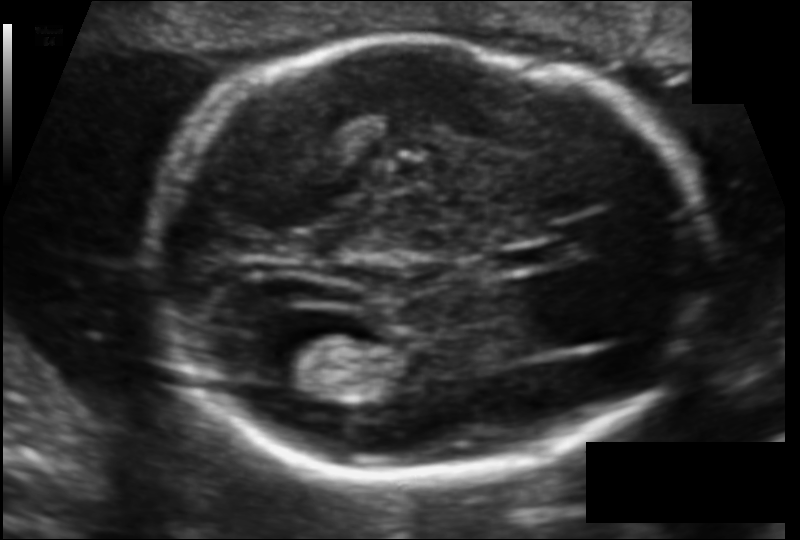
Estimate the fetal head circumference from this 2D ultrasound.

Head circumference: 171.0 mm (image width 84.9 mm).